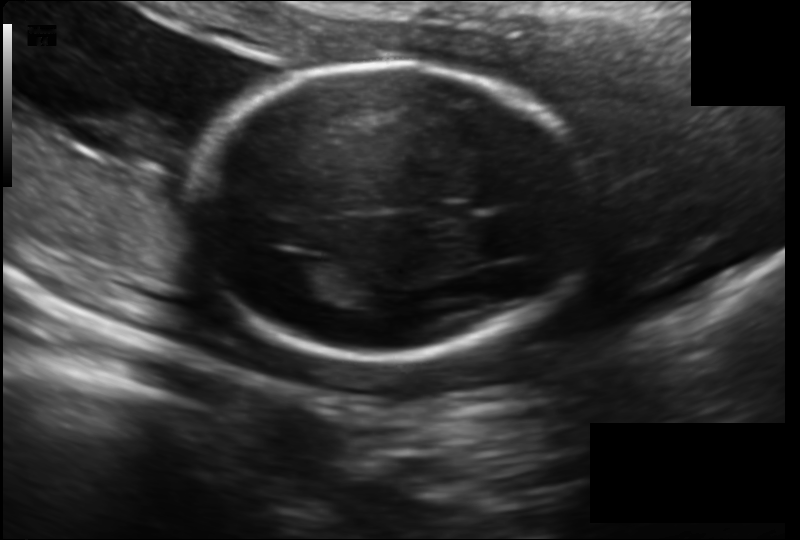
Estimate the fetal head circumference from this 2D ultrasound. Image width: 126.8 mm.

Head circumference: 180.8 mm.